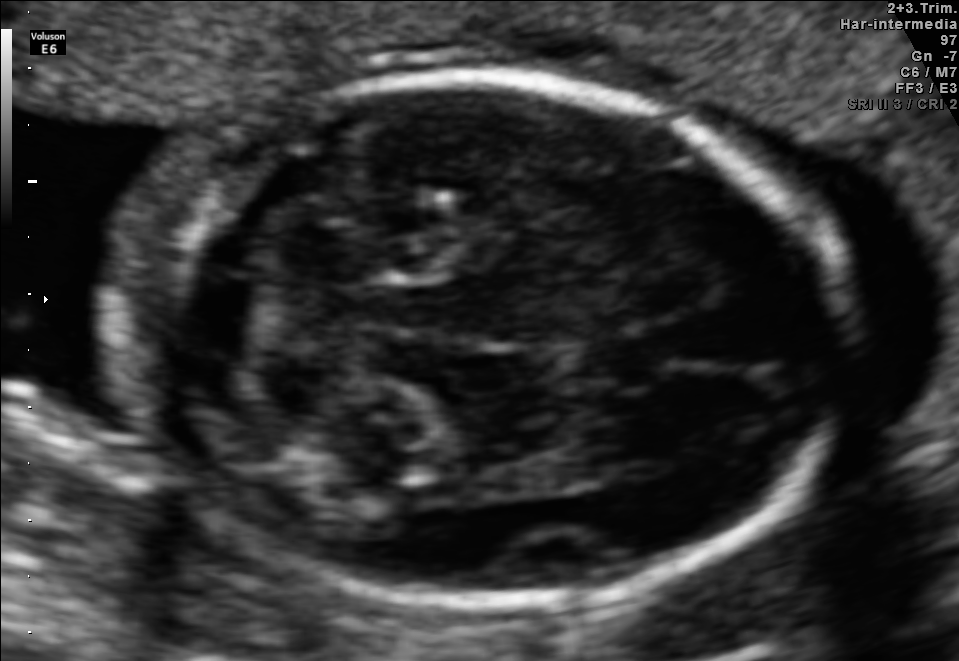
Fetal brain, trans-cerebellum plane. Locate the fetal head and, if visible, the cavum septum pellucidum (CSP) and lateral ventricle (LV). Give bounding boxes as [x1,y1,x2,y2].

Head: [121,75,838,608]
CSP: [573,326,665,390]